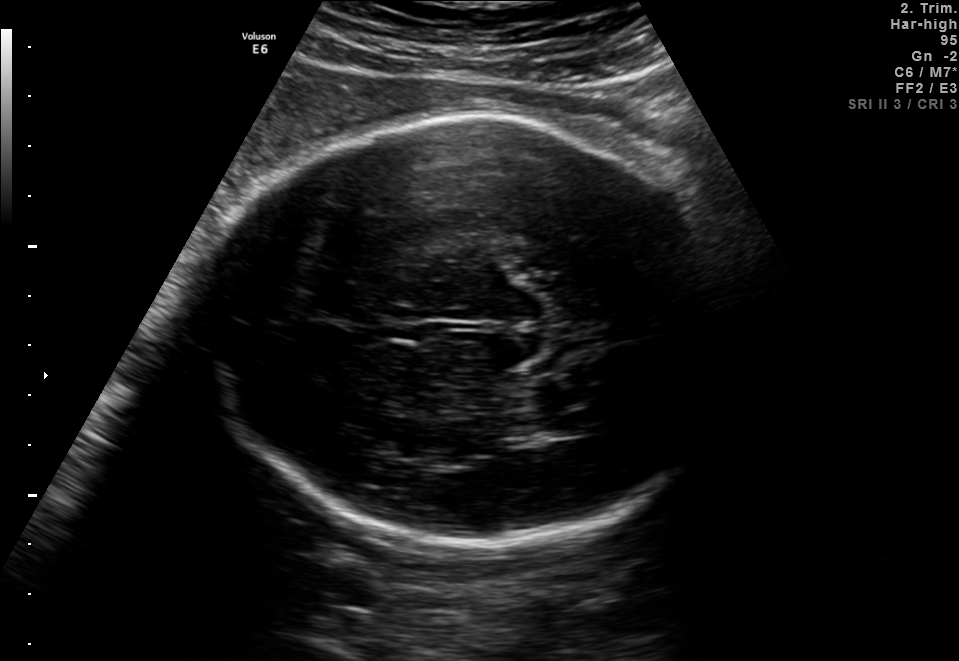
Fetal brain, trans-thalamic plane. Where is the lateral ventricle?

Lateral ventricle bounding box: [538,409,605,441]